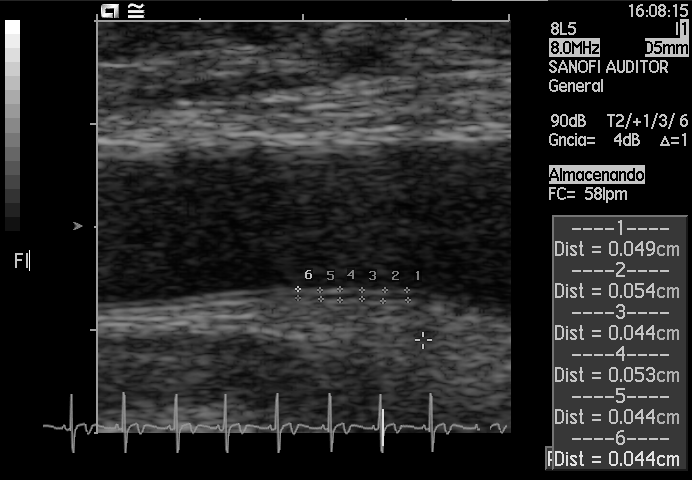
Classify this ultrasound image as one of these — fetal abdomen, fetal brain, fetal femur, fetal thorax, maternal cervix, or other. If it's fetal brain and one of the three standard brain planes (trans-thalamic, trans-cerebellum, trans-ventricular), name which.

Other